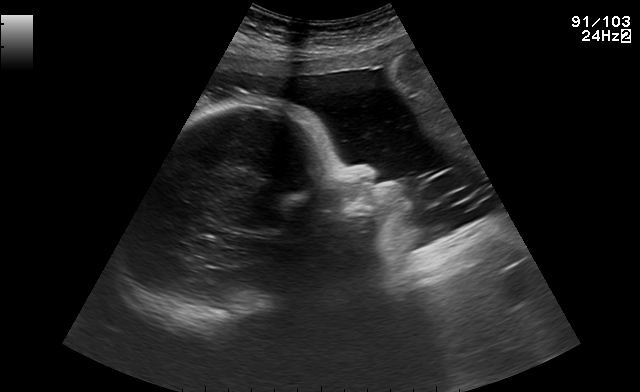
Identify the standard plane in this ultrasound image: fetal abdomen, fetal brain, fetal femur, fetal thorax, maternal cervix, or other. If it's fetal brain and one of the three standard brain planes (trans-thalamic, trans-cerebellum, trans-ventricular), name which.

Other